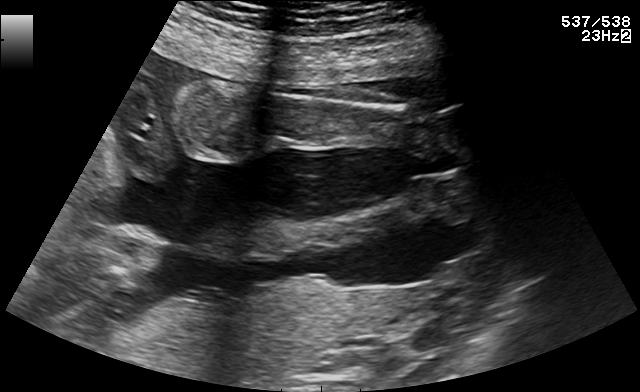
Which standard ultrasound plane is shown: fetal abdomen, fetal brain, fetal femur, fetal thorax, maternal cervix, or other? If it's fetal brain and one of the three standard brain planes (trans-thalamic, trans-cerebellum, trans-ventricular), name which.

Other